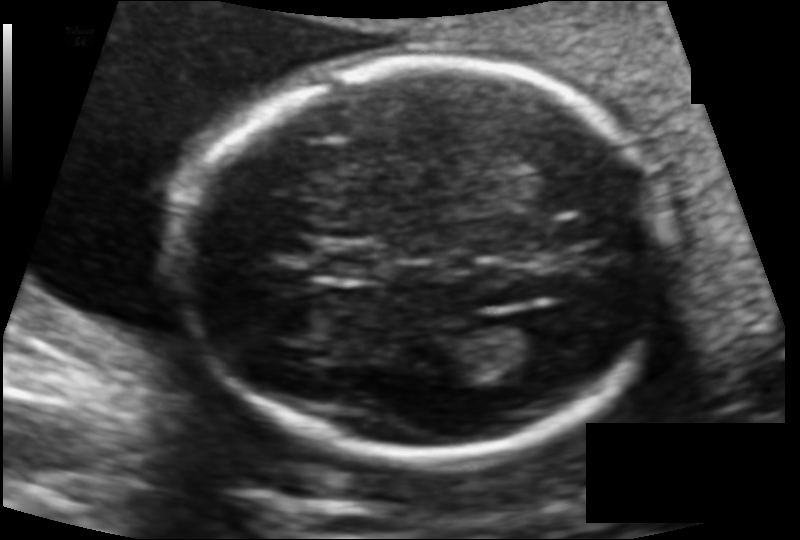
In this fetal head ultrasound, give the bounding box of the cavum septum pellucidum. Image width: 91.4 mm.

[311,239,386,283]